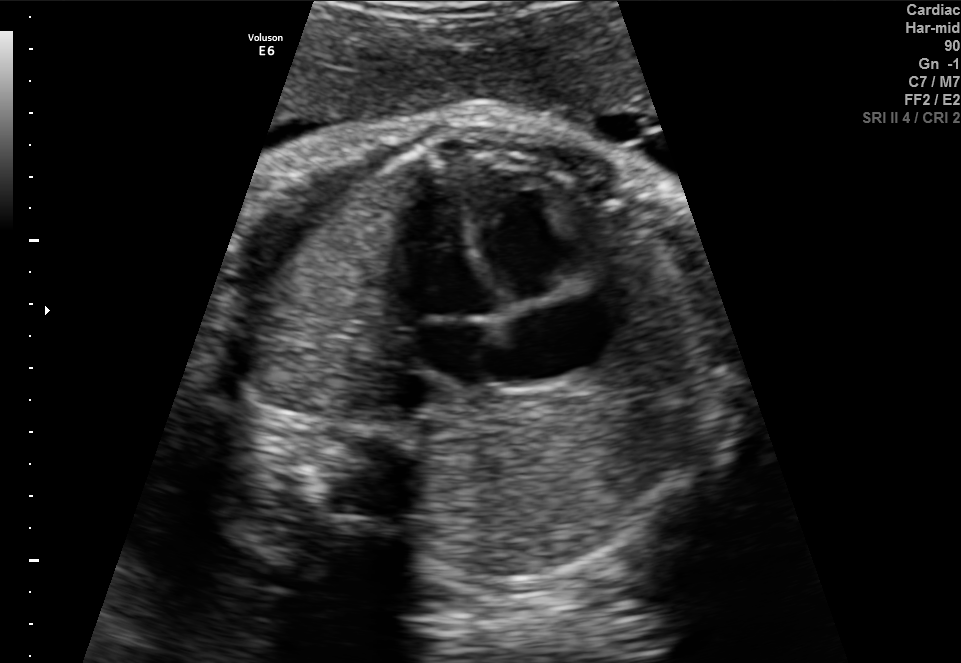
Identify the standard plane in this ultrasound image: fetal abdomen, fetal brain, fetal femur, fetal thorax, maternal cervix, or other. If it's fetal brain and one of the three standard brain planes (trans-thalamic, trans-cerebellum, trans-ventricular), name which.

Fetal thorax